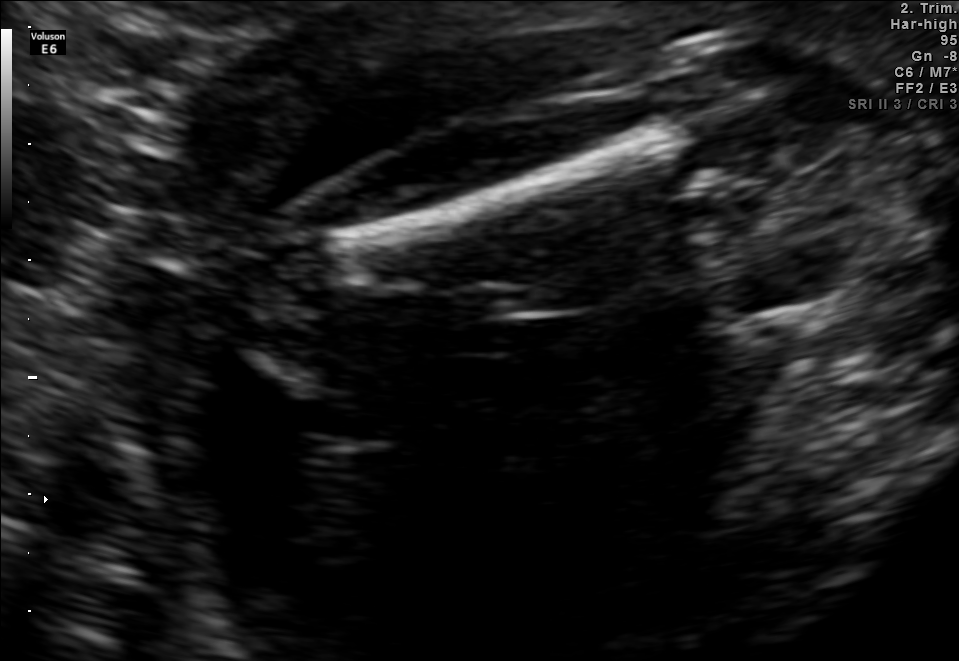
Identify the standard plane in this ultrasound image: fetal abdomen, fetal brain, fetal femur, fetal thorax, maternal cervix, or other. If it's fetal brain and one of the three standard brain planes (trans-thalamic, trans-cerebellum, trans-ventricular), name which.

Fetal femur